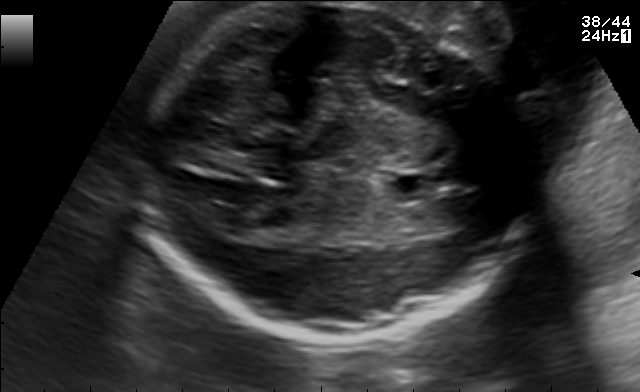
In this fetal brain, trans-ventricular plane, give bounding boxes for the head outline, cavum septum pellucidum (CSP), and lateral ventricle (LV), where visible.

Head: [133,7,544,346]